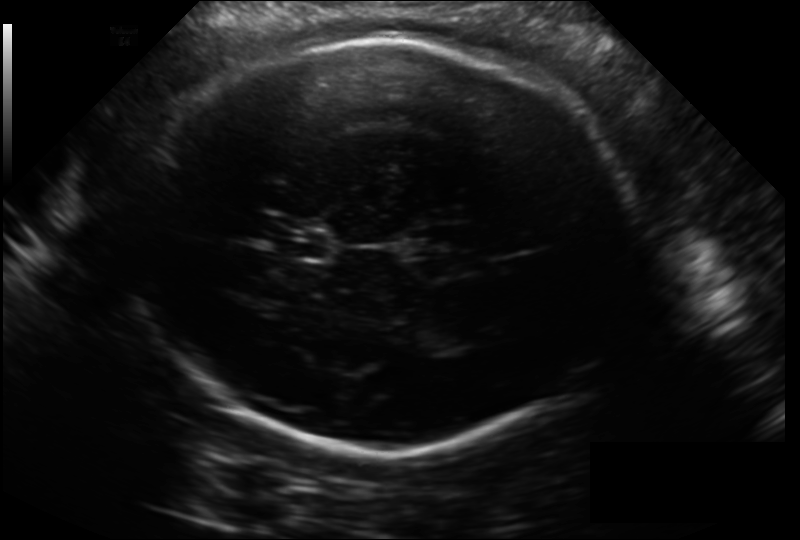
In this fetal head ultrasound, give the bounding box of the cavum septum pellucidum. Image width: 168.5 mm.

[272,222,330,263]